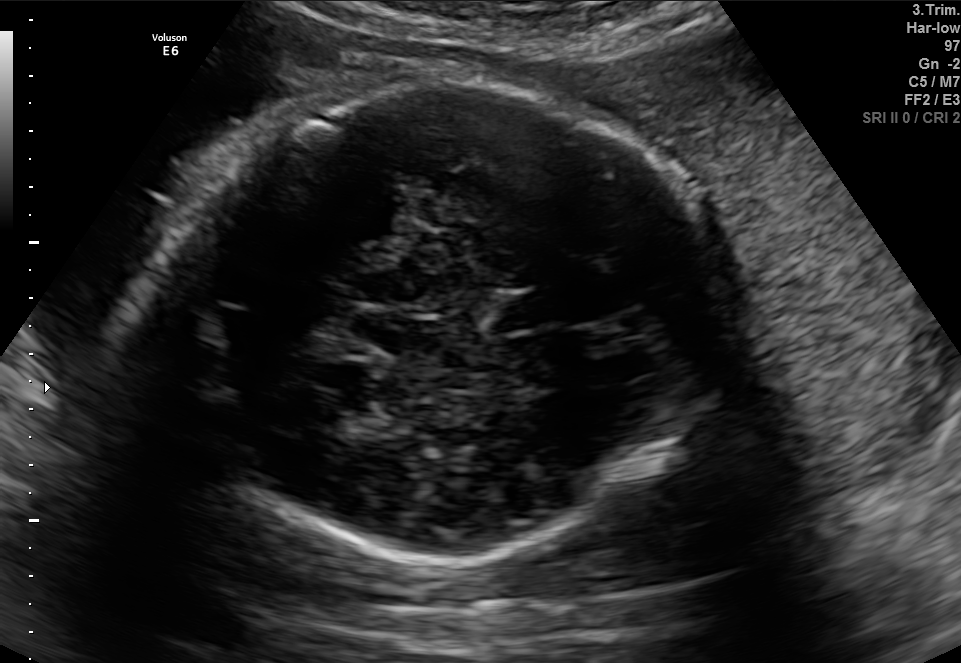
Fetal brain, trans-thalamic plane. Give [x1,y1,x2,y2] bounding boxes for each visible structure among: fetal head, CSP, LV.

Head: [168,79,714,560]